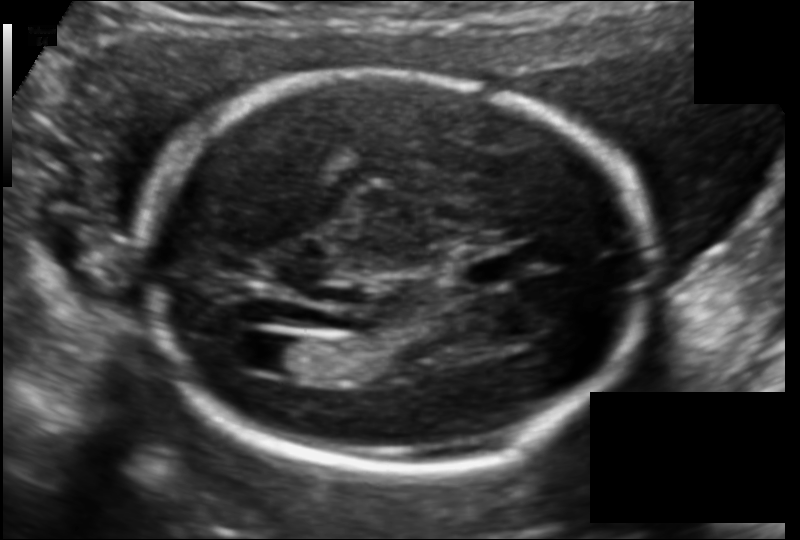
In this fetal head ultrasound, give the bounding box of the cavum septum pellucidum. Image width: 97.5 mm.

[458,247,521,296]